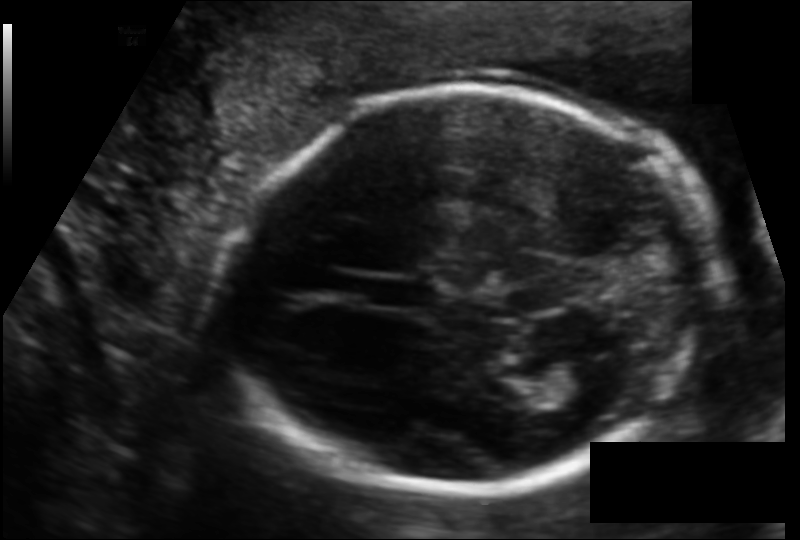
From this fetal ultrasound, estimate the head circumference (image width 95.3 mm).

Head circumference: 175.6 mm.